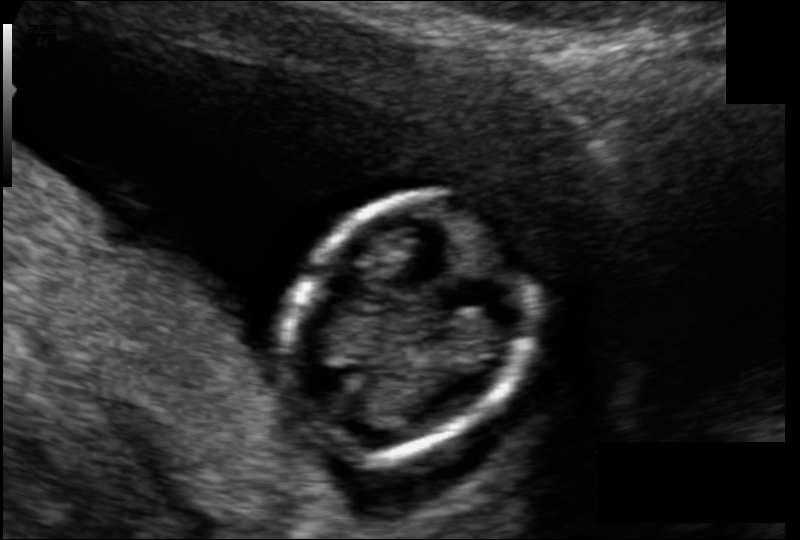
Fetal head ultrasound. Image width: 71.6 mm. Where is the fetal head?

Head bounding box: [285,194,536,456]